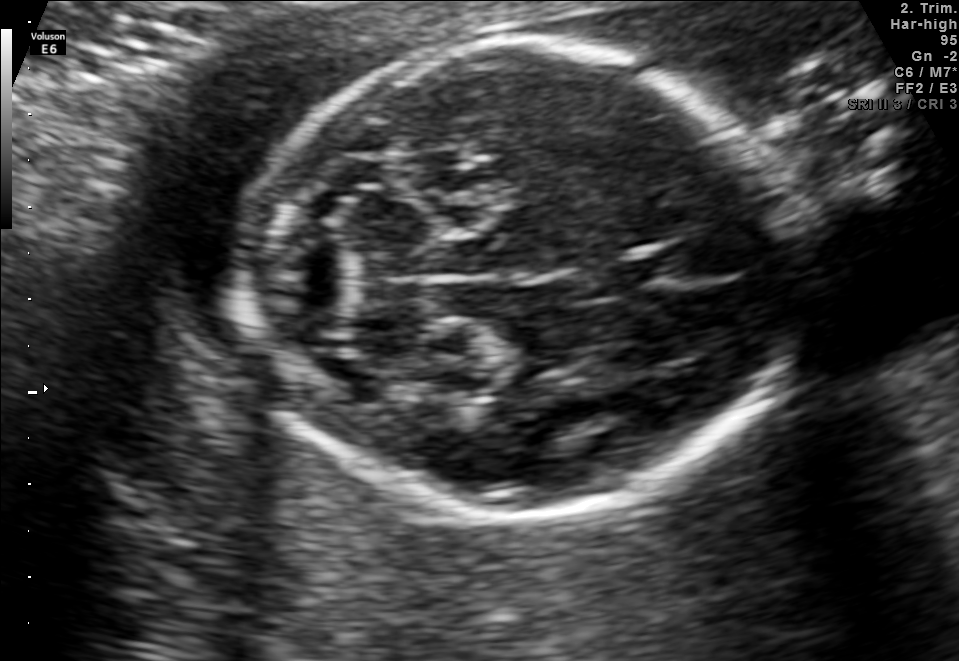
Fetal brain, trans-cerebellum plane. Locate the fetal head and, if visible, the cavum septum pellucidum (CSP) and lateral ventricle (LV). Give bounding boxes as [x1,y1,x2,y2].

Head: [244,40,793,517]
CSP: [582,250,660,302]